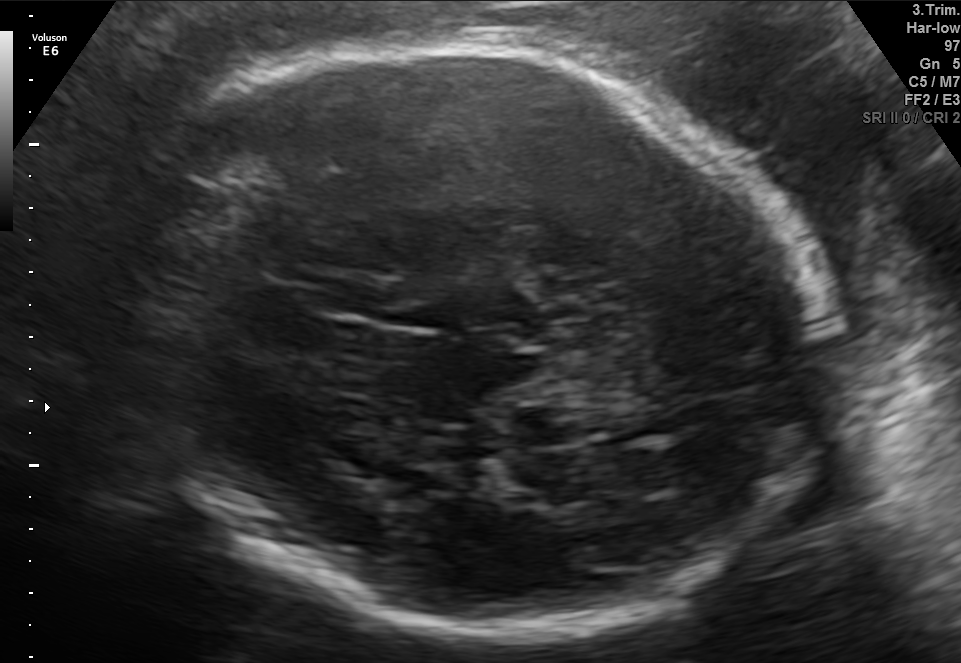
Identify the standard plane in this ultrasound image: fetal abdomen, fetal brain, fetal femur, fetal thorax, maternal cervix, or other. If it's fetal brain and one of the three standard brain planes (trans-thalamic, trans-cerebellum, trans-ventricular), name which.

Fetal brain (trans-thalamic plane)